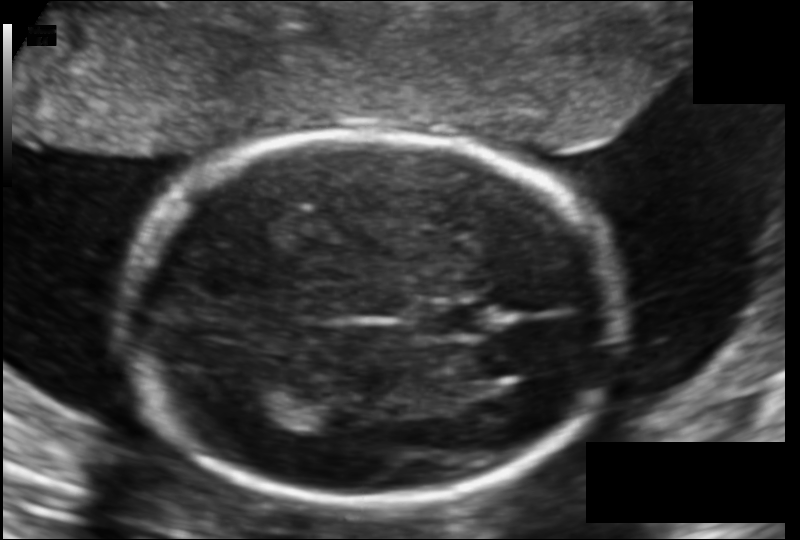
Estimate the fetal head circumference from this 2D ultrasound. Image width: 98.4 mm.

Head circumference: 174.4 mm.